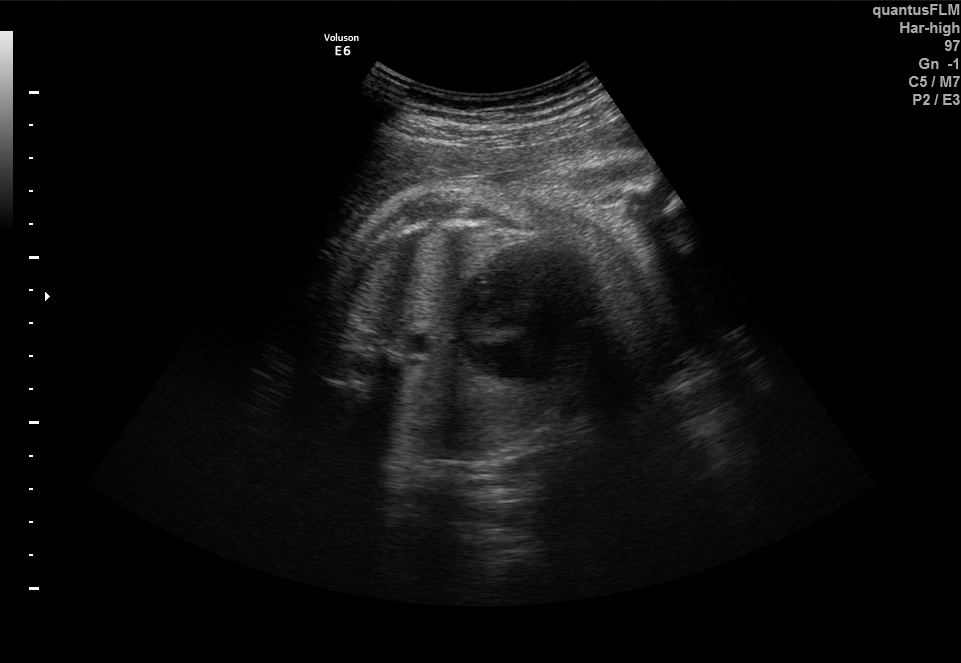
This is a 2D ultrasound frame. Does it show fetal abdomen, fetal brain, fetal femur, fetal thorax, maternal cervix, or other? If it's fetal brain and one of the three standard brain planes (trans-thalamic, trans-cerebellum, trans-ventricular), name which.

Fetal thorax